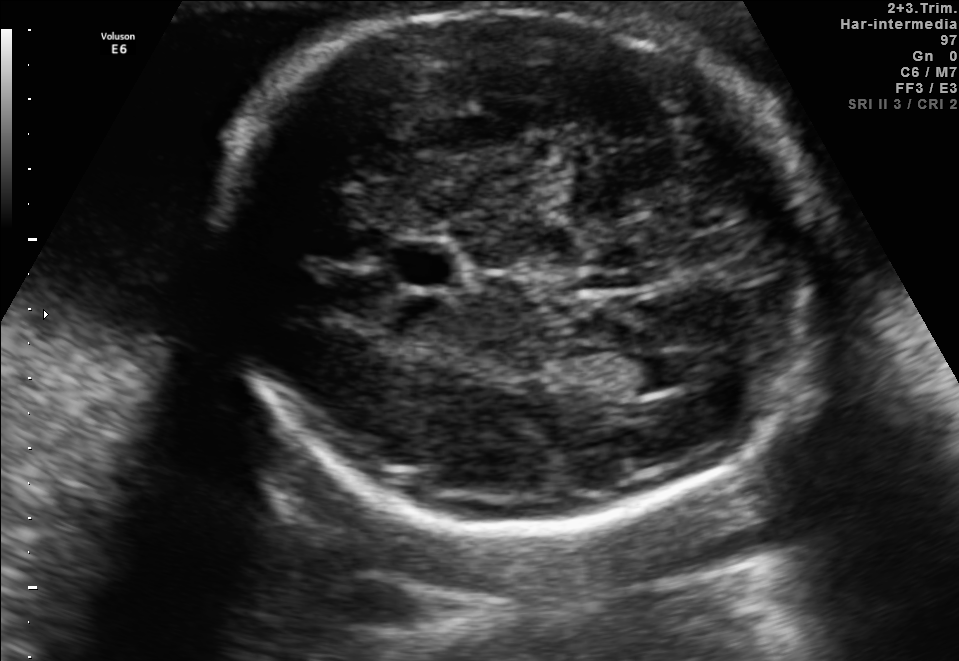
Fetal brain, trans-ventricular plane. Locate the fetal head.

Head: [184,2,853,539]